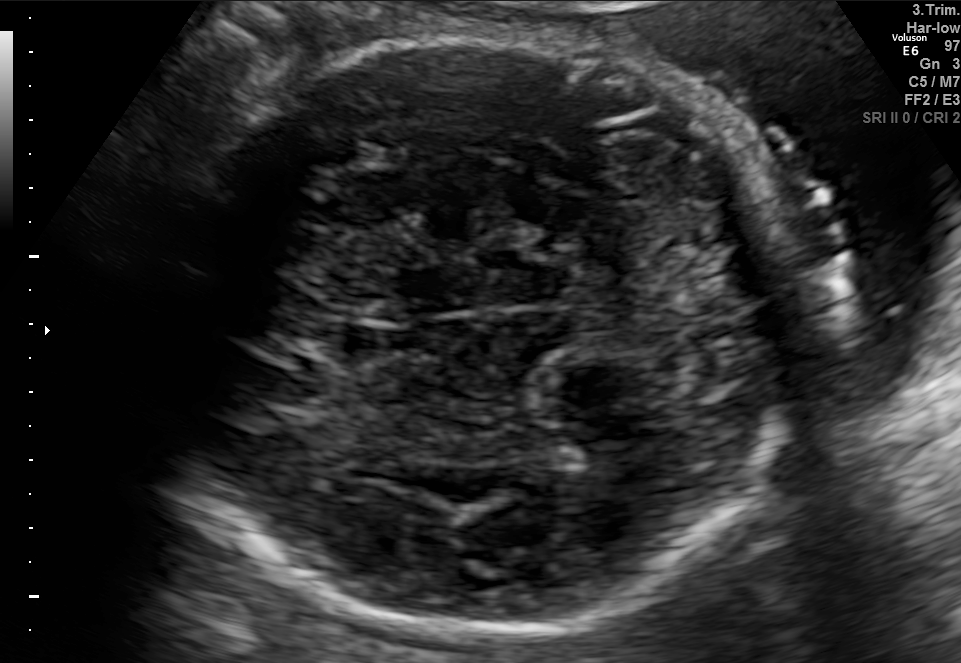
Fetal brain, trans-thalamic plane. Where is the fetal head?

Head bounding box: [164,29,795,626]